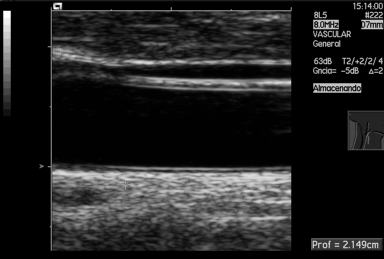
Classify this ultrasound image as one of these — fetal abdomen, fetal brain, fetal femur, fetal thorax, maternal cervix, or other. If it's fetal brain and one of the three standard brain planes (trans-thalamic, trans-cerebellum, trans-ventricular), name which.

Other